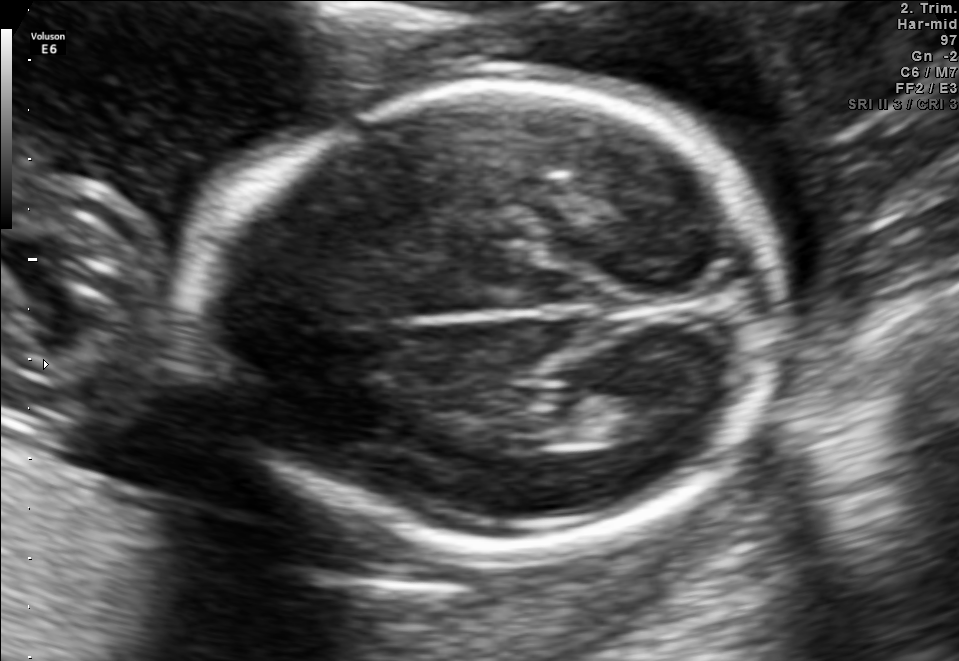
This is a 2D ultrasound frame. Does it show fetal abdomen, fetal brain, fetal femur, fetal thorax, maternal cervix, or other? If it's fetal brain and one of the three standard brain planes (trans-thalamic, trans-cerebellum, trans-ventricular), name which.

Fetal brain (trans-thalamic plane)